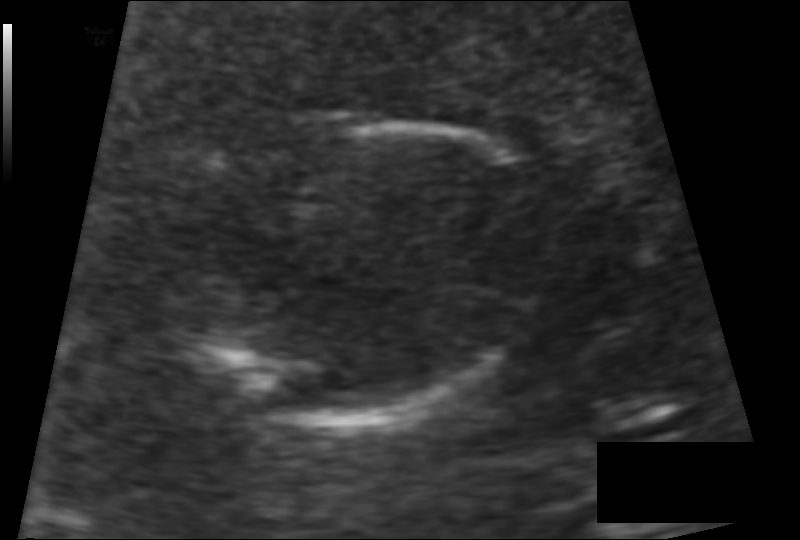
What is the fetal head circumference? Image width is 74.1 mm.

97.0 mm